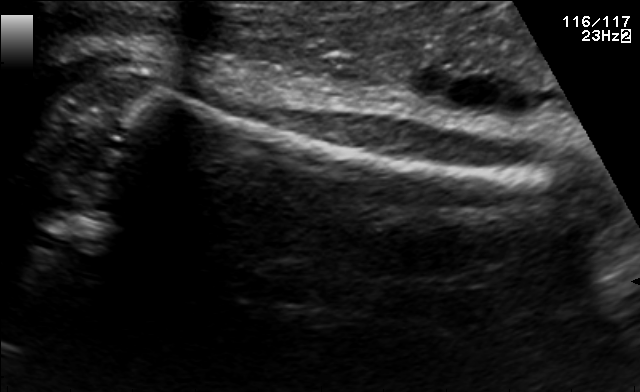
Identify the standard plane in this ultrasound image: fetal abdomen, fetal brain, fetal femur, fetal thorax, maternal cervix, or other. If it's fetal brain and one of the three standard brain planes (trans-thalamic, trans-cerebellum, trans-ventricular), name which.

Fetal femur